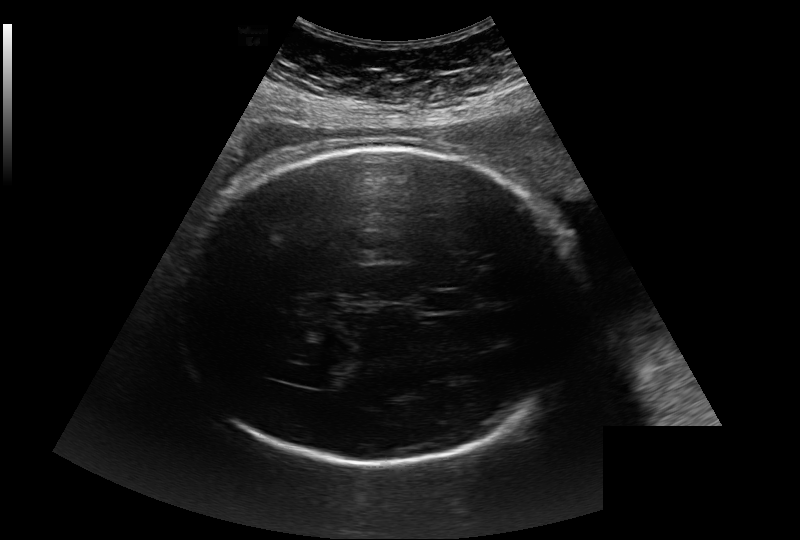
Fetal head ultrasound. Image width: 227.4 mm. Locate the fetal head and, if visible, the cavum septum pellucidum (CSP) and lateral ventricle (LV). Give bounding boxes as [x1,y1,x2,y2].

Head: [178,147,579,465]
CSP: [418,288,475,314]
Lateral ventricle: [309,370,342,391]